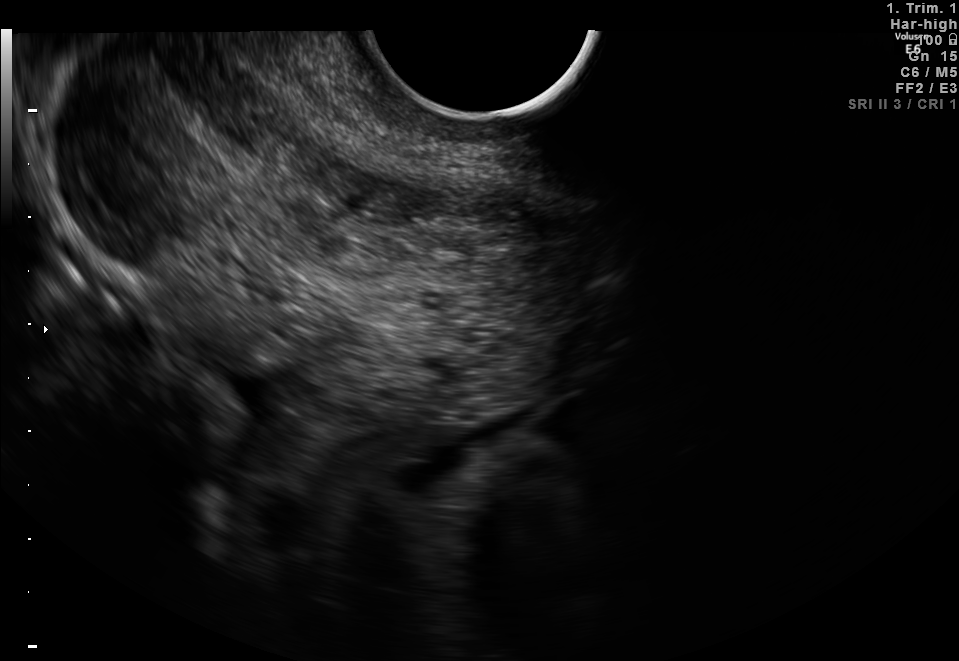
This is a 2D ultrasound frame. Does it show fetal abdomen, fetal brain, fetal femur, fetal thorax, maternal cervix, or other? If it's fetal brain and one of the three standard brain planes (trans-thalamic, trans-cerebellum, trans-ventricular), name which.

Maternal cervix